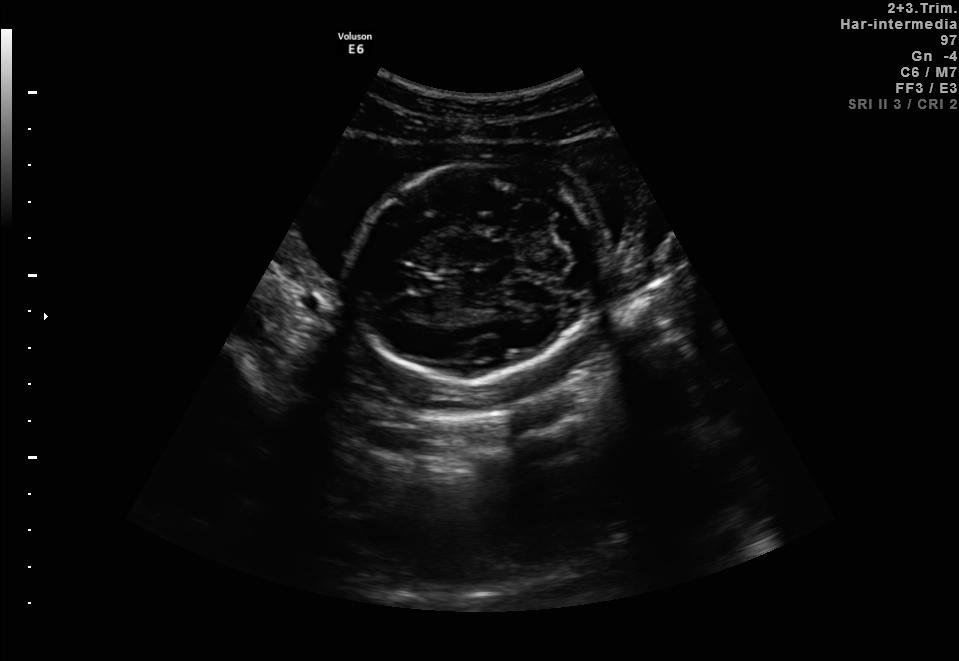
In this fetal brain, trans-cerebellum plane, give bounding boxes for the head outline, cavum septum pellucidum (CSP), and lateral ventricle (LV), where visible.

Head: [349,163,602,382]